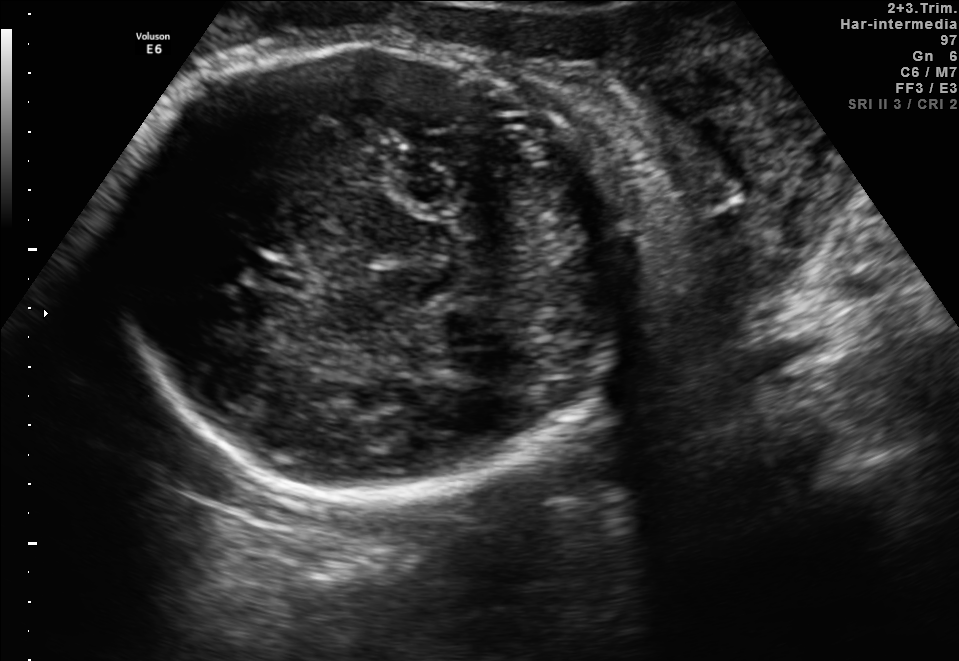
In this fetal brain, trans-thalamic plane, give bounding boxes for the head outline, cavum septum pellucidum (CSP), and lateral ventricle (LV), where visible.

Head: [108,38,641,489]
CSP: [243,247,316,296]
Lateral ventricle: [455,349,516,381]